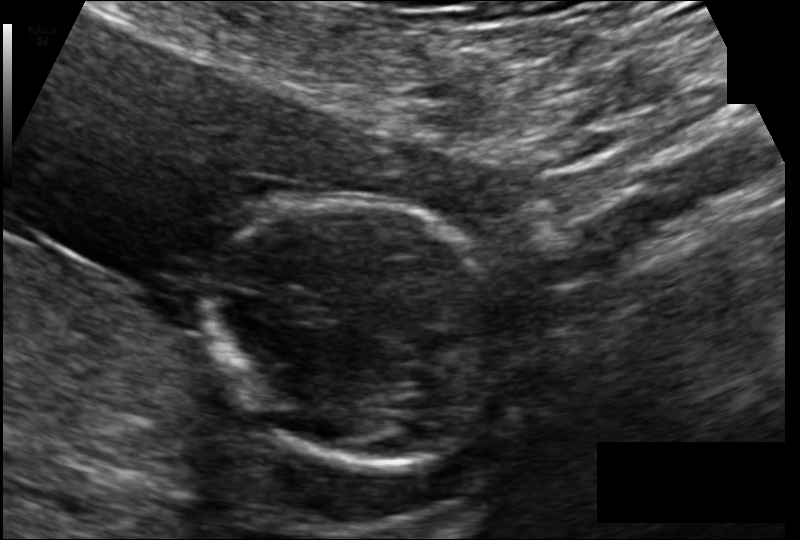
In this fetal head ultrasound, give bounding boxes for the head outline, cavum septum pellucidum (CSP), and lateral ventricle (LV), where visible. Image width: 81.2 mm.

Head: [201,200,534,466]